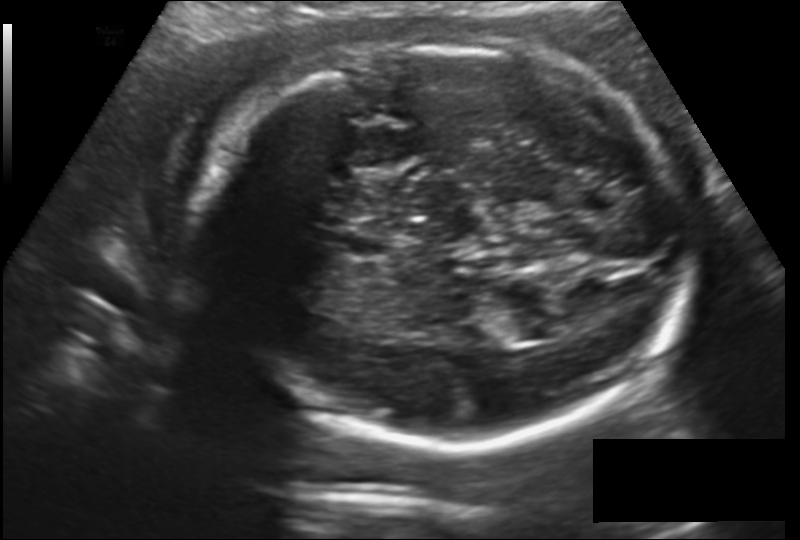
In this fetal head ultrasound, give bounding boxes for the head outline, cavum septum pellucidum (CSP), and lateral ventricle (LV), where visible. Image width: 142.0 mm.

Head: [195,47,697,445]